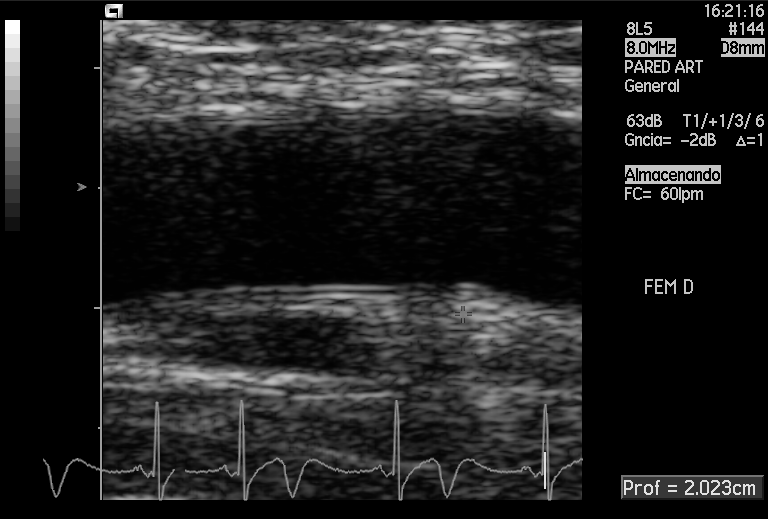
Identify the standard plane in this ultrasound image: fetal abdomen, fetal brain, fetal femur, fetal thorax, maternal cervix, or other. If it's fetal brain and one of the three standard brain planes (trans-thalamic, trans-cerebellum, trans-ventricular), name which.

Other